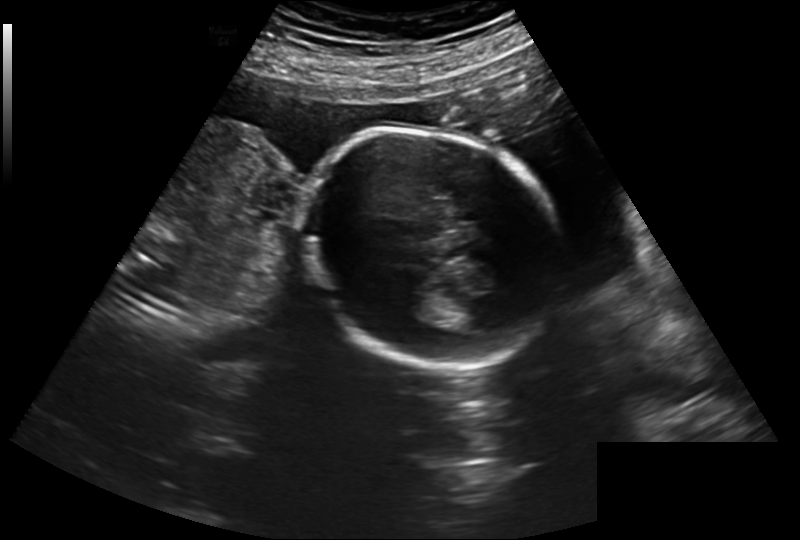
From this fetal ultrasound, estimate the head circumference (image width 207.9 mm).

Head circumference: 214.4 mm.